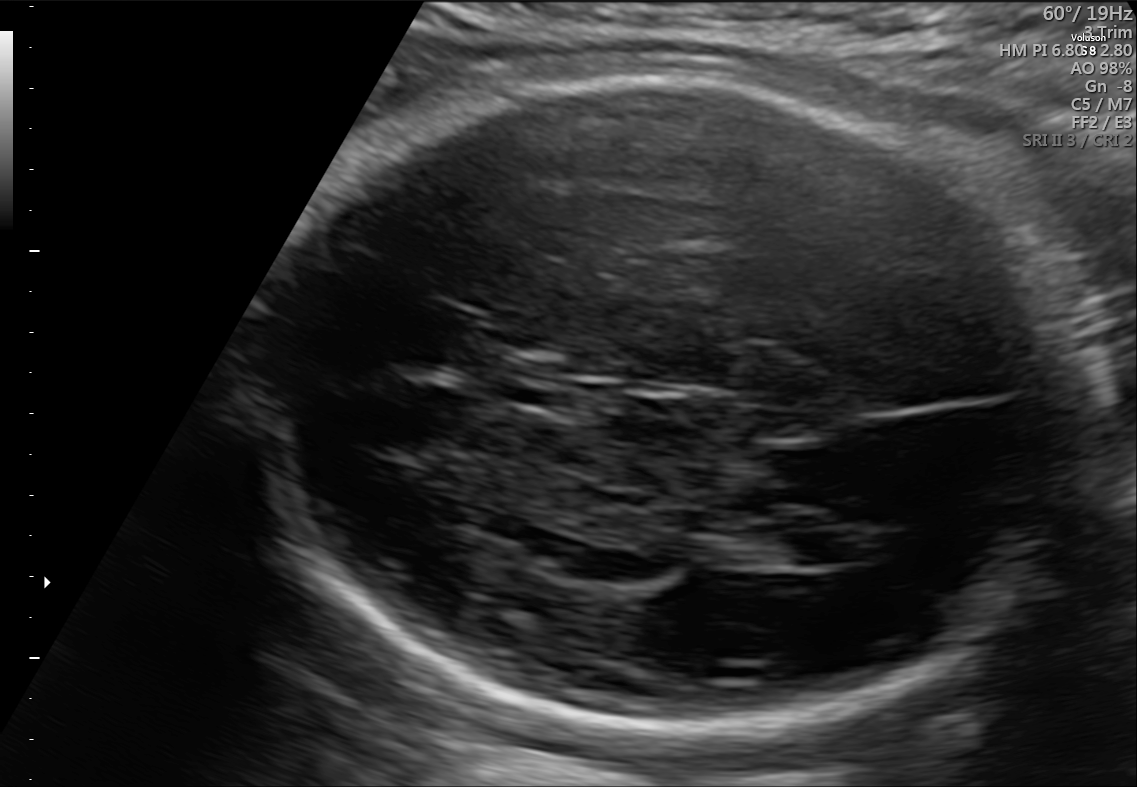
Fetal brain, trans-ventricular plane. Locate the fetal head.

Head: [253,54,1107,748]